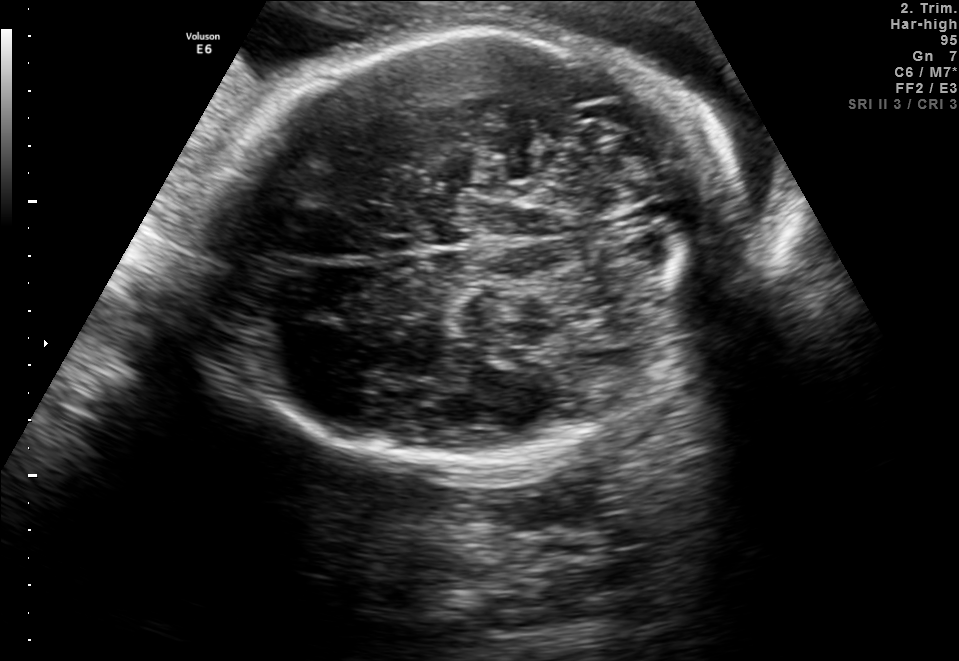
Fetal brain, trans-cerebellum plane. Where is the fetal head?

Head bounding box: [219,31,728,462]